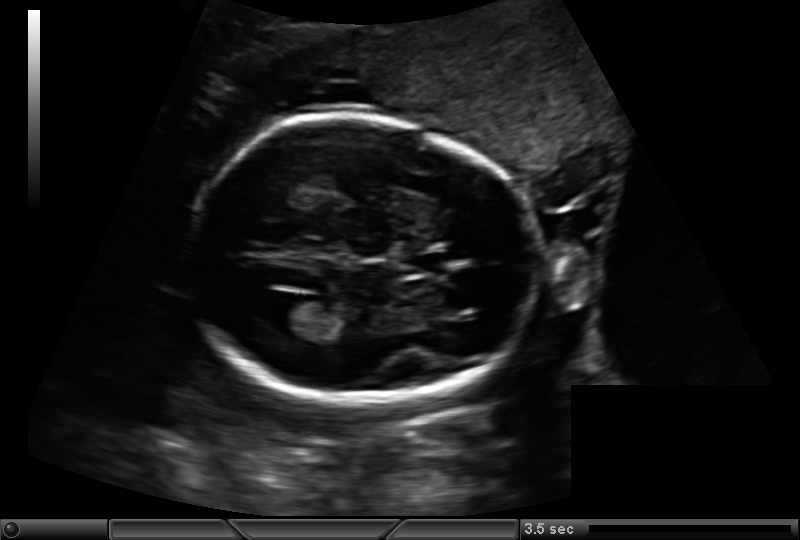
What is the fetal head circumference? Image width is 126.8 mm.

163.1 mm